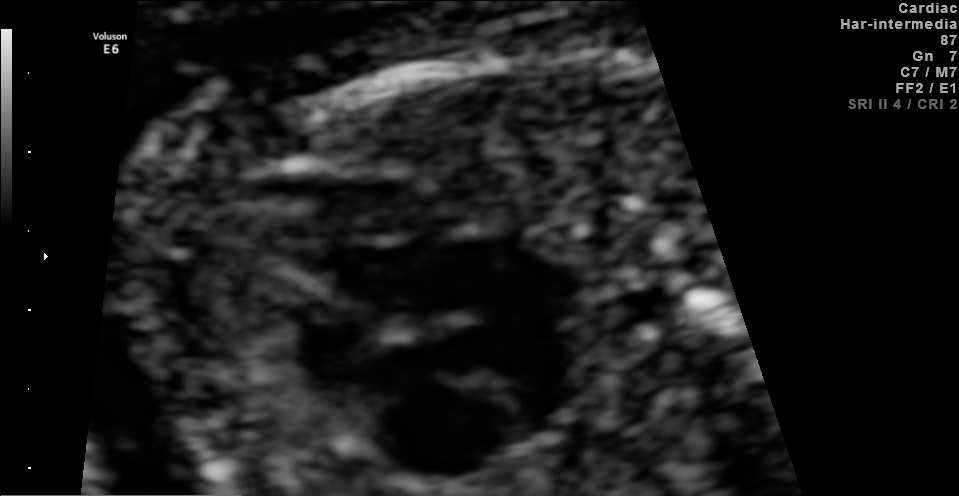
This is a 2D ultrasound frame. Does it show fetal abdomen, fetal brain, fetal femur, fetal thorax, maternal cervix, or other? If it's fetal brain and one of the three standard brain planes (trans-thalamic, trans-cerebellum, trans-ventricular), name which.

Fetal thorax